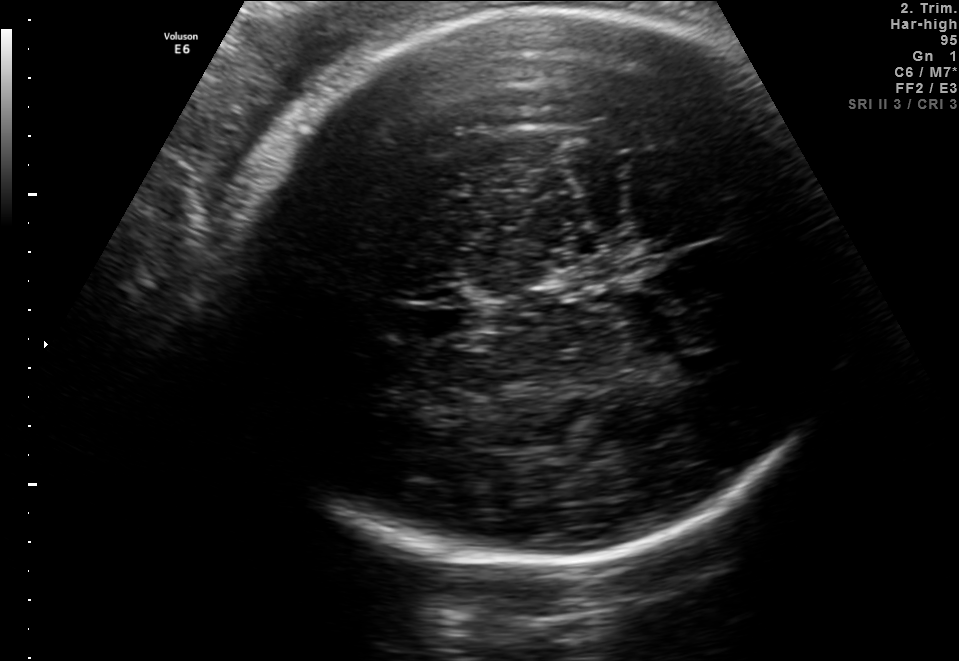
Fetal brain, trans-thalamic plane. Give [x1,y1,x2,y2] bounding boxes for each visible structure among: fetal head, CSP, LV.

Head: [234,6,845,563]
CSP: [402,302,483,342]